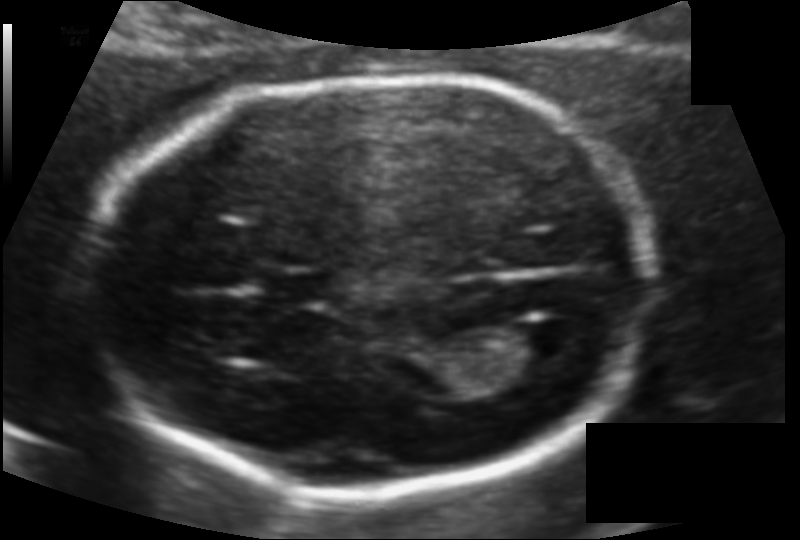
Estimate the fetal head circumference from this 2D ultrasound.

Head circumference: 166.7 mm (image width 85.2 mm).